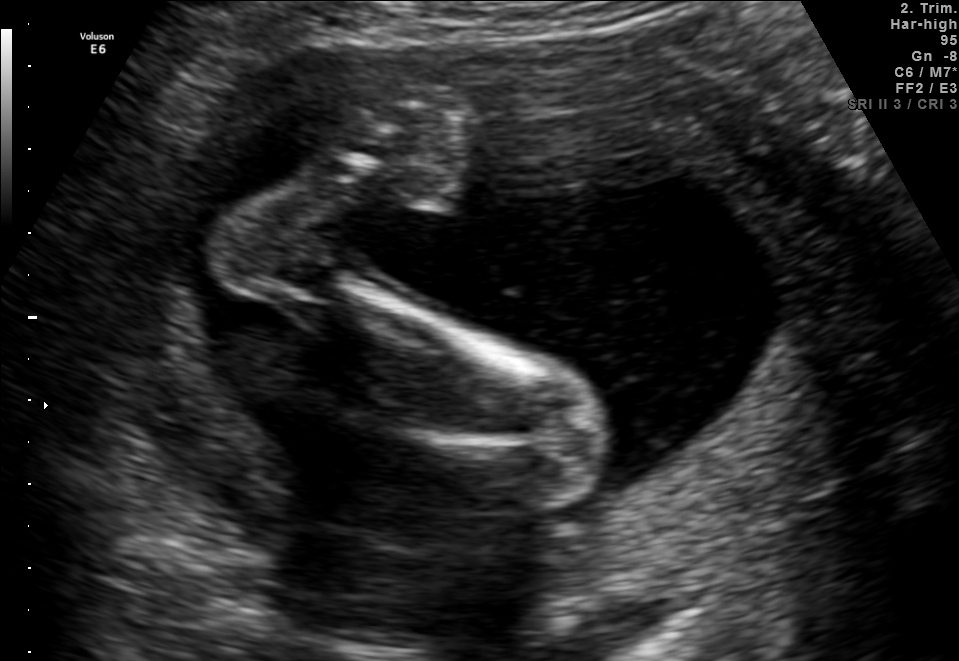
Which standard ultrasound plane is shown: fetal abdomen, fetal brain, fetal femur, fetal thorax, maternal cervix, or other? If it's fetal brain and one of the three standard brain planes (trans-thalamic, trans-cerebellum, trans-ventricular), name which.

Other